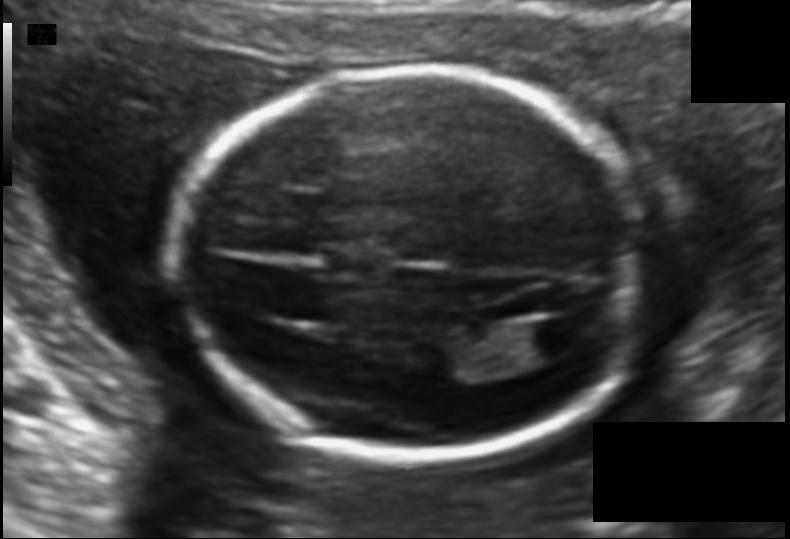
From this fetal ultrasound, estimate the head circumference (image width 95.9 mm).

Head circumference: 170.2 mm.